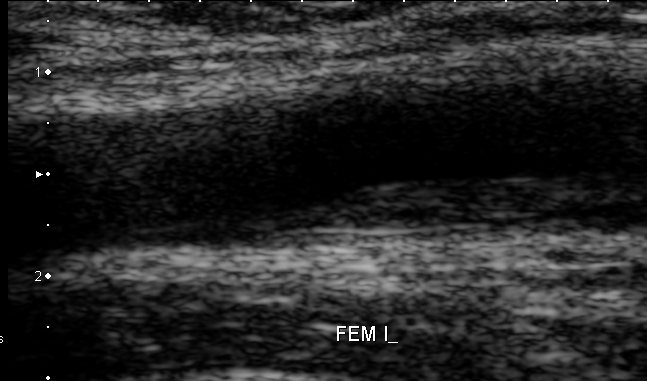
Identify the standard plane in this ultrasound image: fetal abdomen, fetal brain, fetal femur, fetal thorax, maternal cervix, or other. If it's fetal brain and one of the three standard brain planes (trans-thalamic, trans-cerebellum, trans-ventricular), name which.

Other